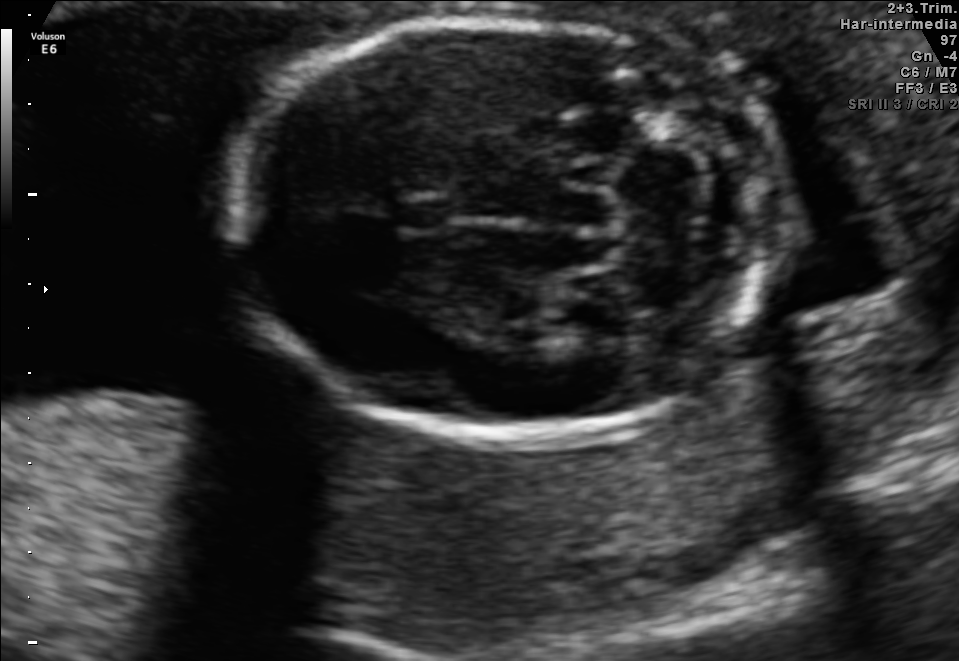
Fetal brain, trans-cerebellum plane. Locate the fetal head and, if visible, the cavum septum pellucidum (CSP) and lateral ventricle (LV). Give bounding boxes as [x1,y1,x2,y2].

Head: [231,18,768,443]
CSP: [392,194,455,236]